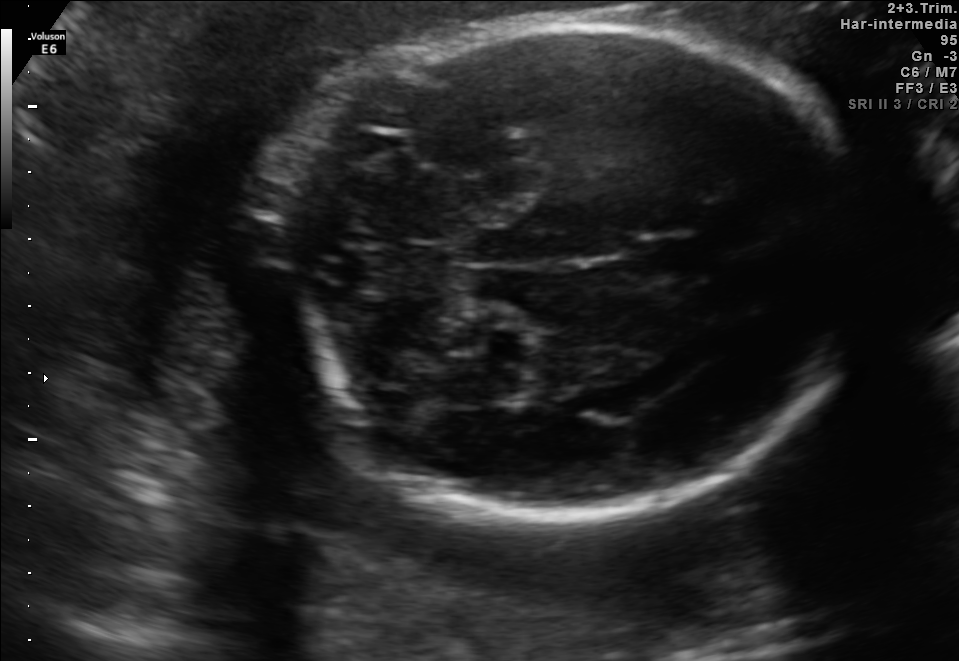
Fetal brain, trans-cerebellum plane. Where is the fetal head?

Head bounding box: [252,23,867,522]